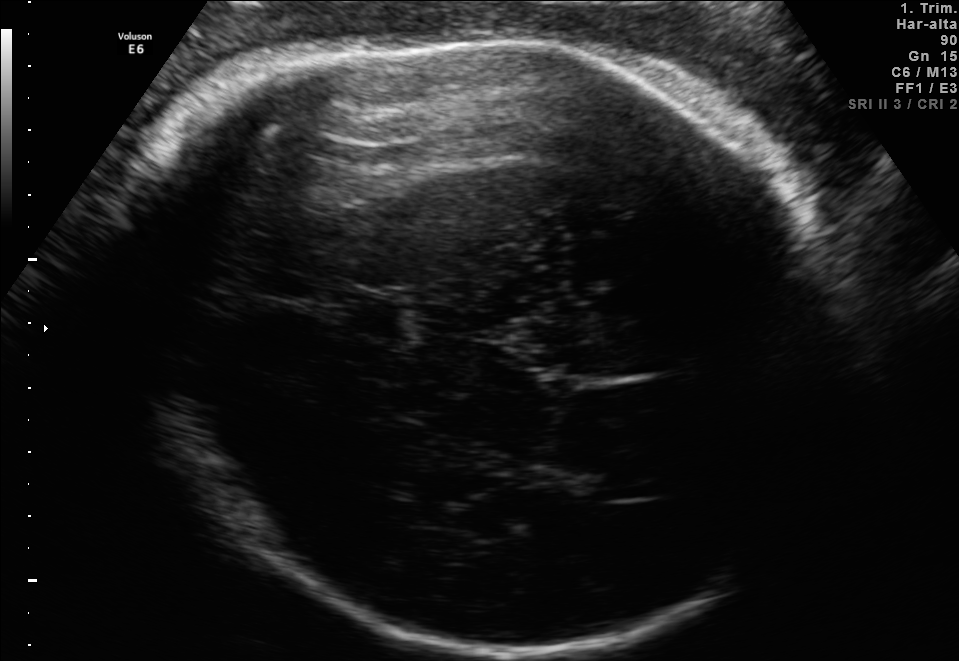
Fetal brain, trans-thalamic plane. Where is the lateral ventricle?

Lateral ventricle bounding box: [563,460,663,503]